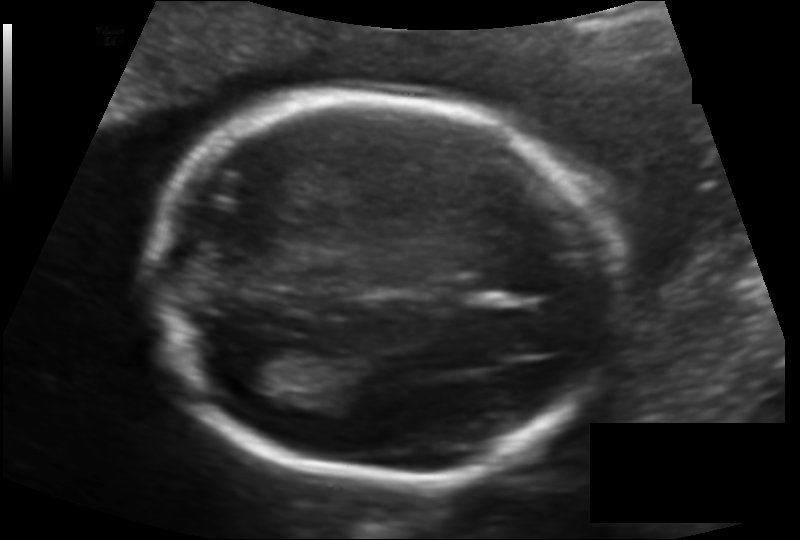
Fetal head ultrasound. Image width: 102.7 mm. Locate the lateral ventricle.

Lateral ventricle: [231,338,321,403]